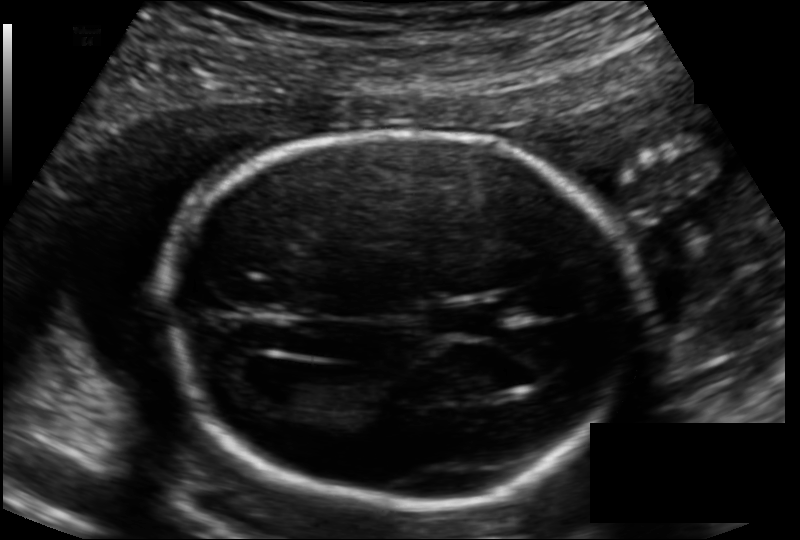
Fetal head ultrasound. Image width: 100.8 mm. Where is the lateral ventricle?

Lateral ventricle bounding box: [239,353,324,411]